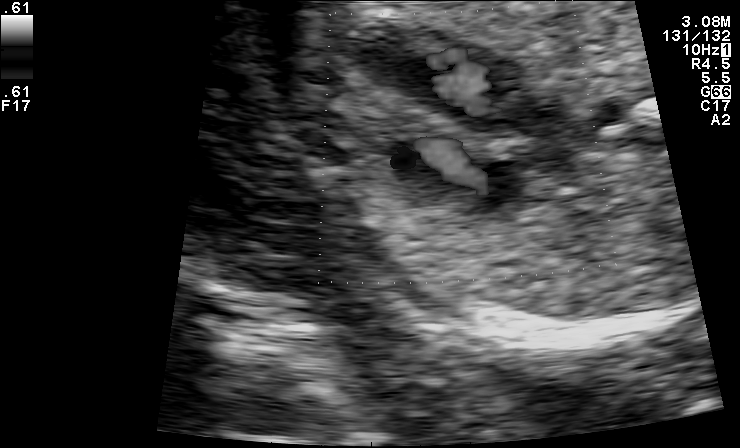
Identify the standard plane in this ultrasound image: fetal abdomen, fetal brain, fetal femur, fetal thorax, maternal cervix, or other. If it's fetal brain and one of the three standard brain planes (trans-thalamic, trans-cerebellum, trans-ventricular), name which.

Other